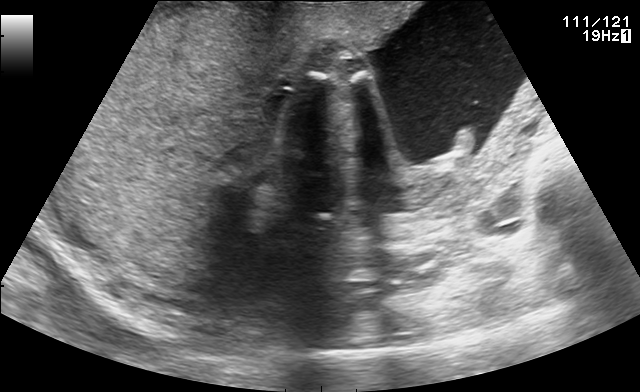
This is a 2D ultrasound frame. Does it show fetal abdomen, fetal brain, fetal femur, fetal thorax, maternal cervix, or other? If it's fetal brain and one of the three standard brain planes (trans-thalamic, trans-cerebellum, trans-ventricular), name which.

Other